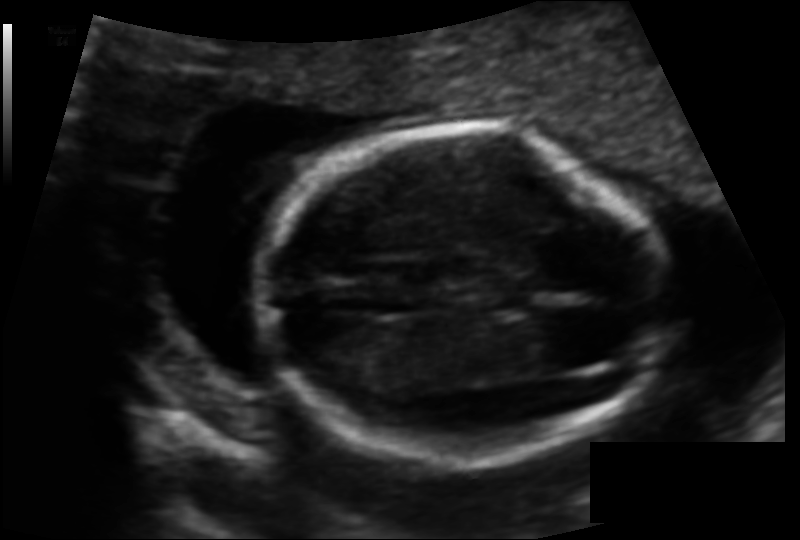
Fetal head ultrasound. Image width: 81.7 mm. Where is the fetal head?

Head bounding box: [263,127,666,463]